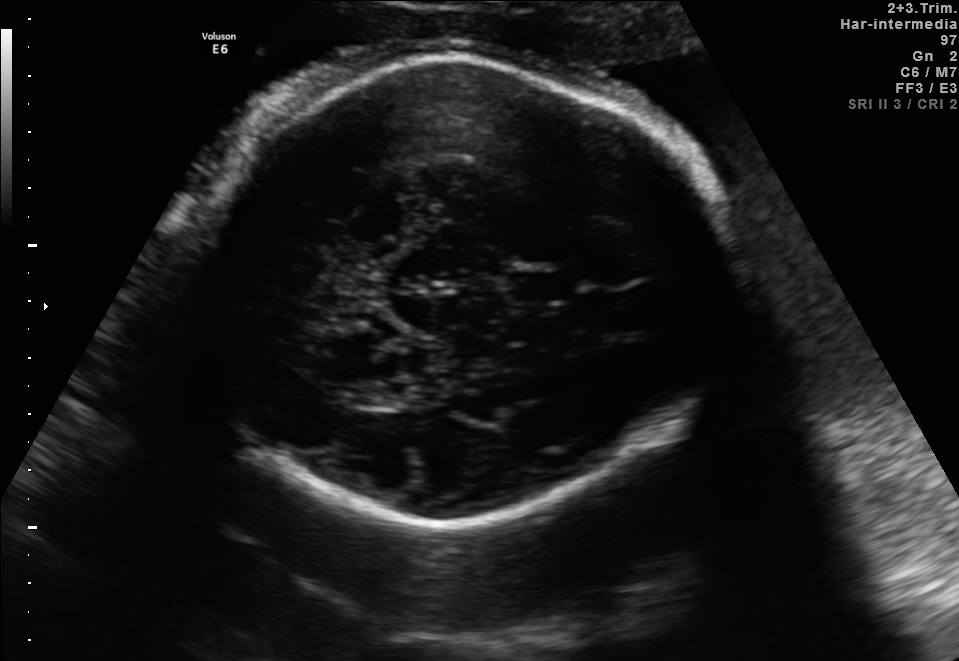
Classify this ultrasound image as one of these — fetal abdomen, fetal brain, fetal femur, fetal thorax, maternal cervix, or other. If it's fetal brain and one of the three standard brain planes (trans-thalamic, trans-cerebellum, trans-ventricular), name which.

Fetal brain (trans-thalamic plane)